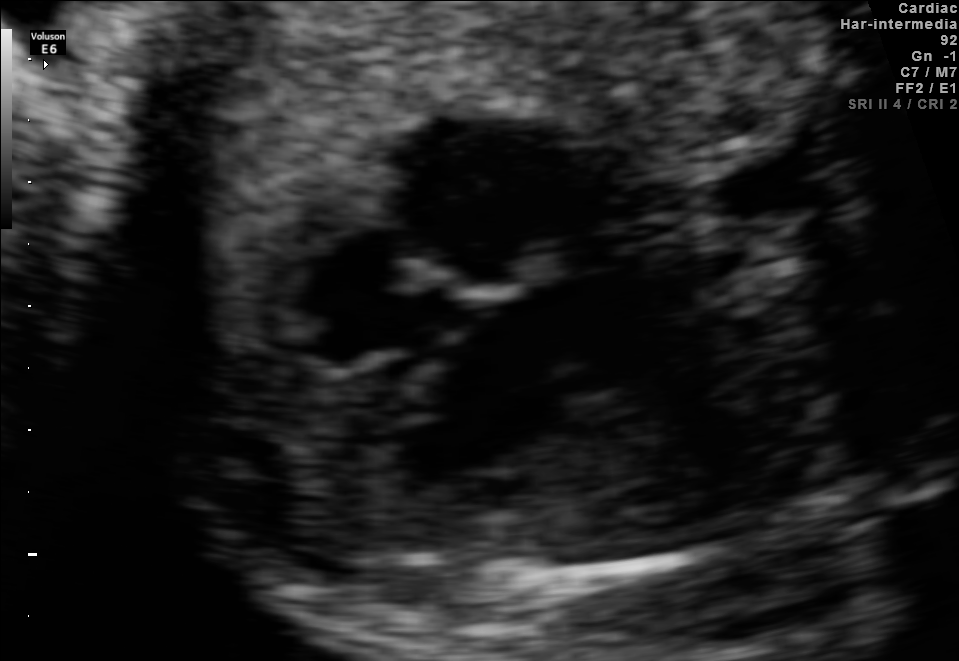
This is a 2D ultrasound frame. Does it show fetal abdomen, fetal brain, fetal femur, fetal thorax, maternal cervix, or other? If it's fetal brain and one of the three standard brain planes (trans-thalamic, trans-cerebellum, trans-ventricular), name which.

Fetal thorax